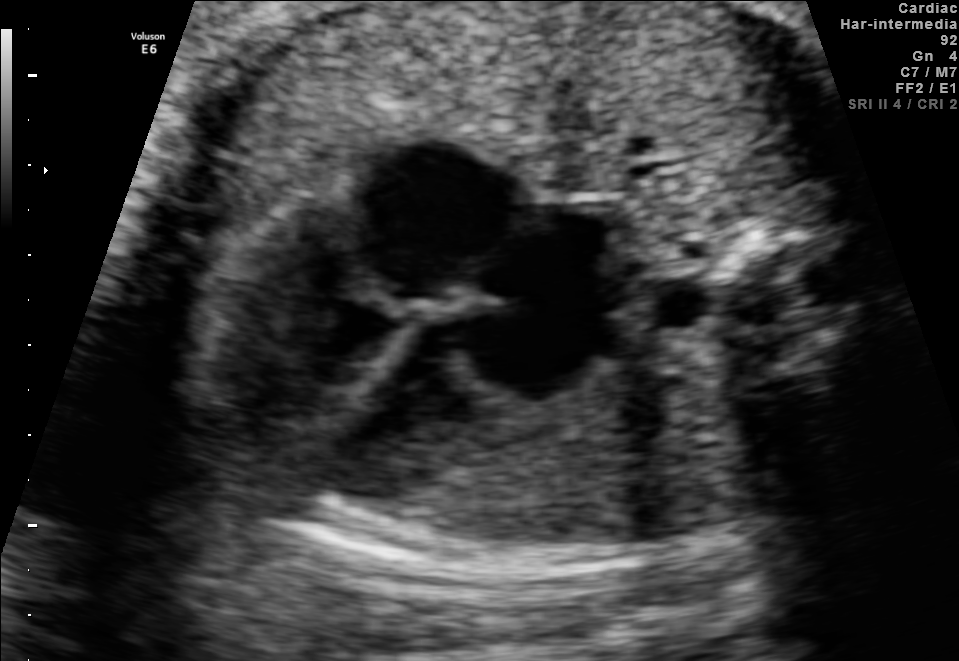
Which standard ultrasound plane is shown: fetal abdomen, fetal brain, fetal femur, fetal thorax, maternal cervix, or other? If it's fetal brain and one of the three standard brain planes (trans-thalamic, trans-cerebellum, trans-ventricular), name which.

Fetal thorax